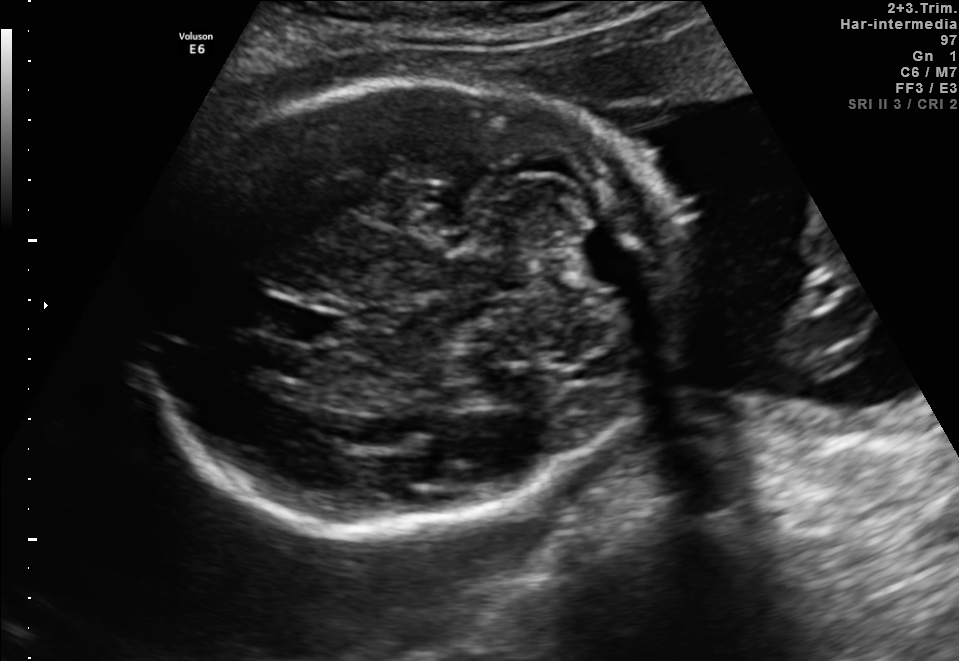
Fetal brain, trans-cerebellum plane. Locate the fetal head and, if visible, the cavum septum pellucidum (CSP) and lateral ventricle (LV). Give bounding boxes as [x1,y1,x2,y2].

Head: [139,84,684,529]
CSP: [250,291,333,351]